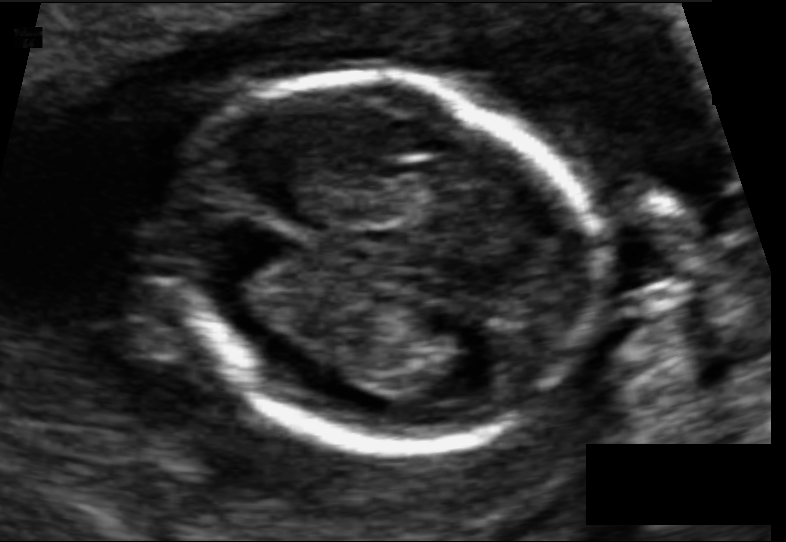
In this fetal head ultrasound, give bounding boxes for the head outline, cavum septum pellucidum (CSP), and lateral ventricle (LV), where visible. Image width: 58.4 mm.

Head: [170,76,596,453]